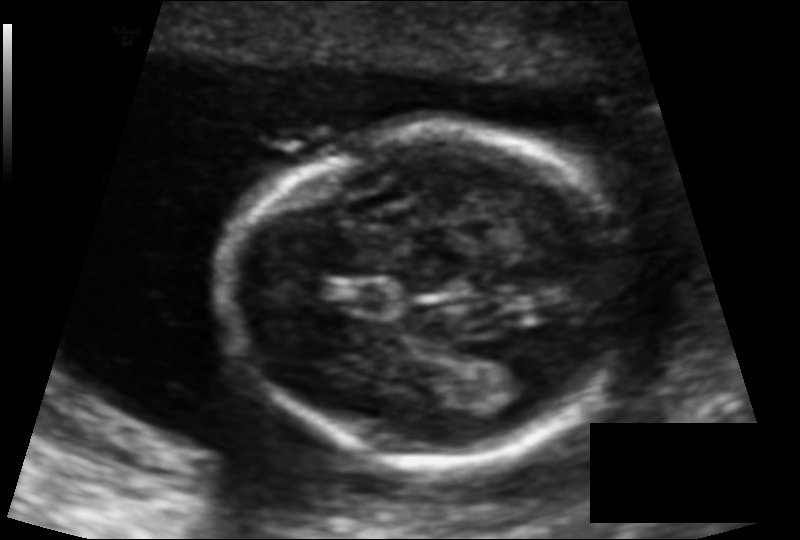
Fetal head ultrasound. Image width: 81.7 mm. Locate the fetal head and, if visible, the cavum septum pellucidum (CSP) and lateral ventricle (LV). Give bounding boxes as [x1,y1,x2,y2].

Head: [232,129,621,463]